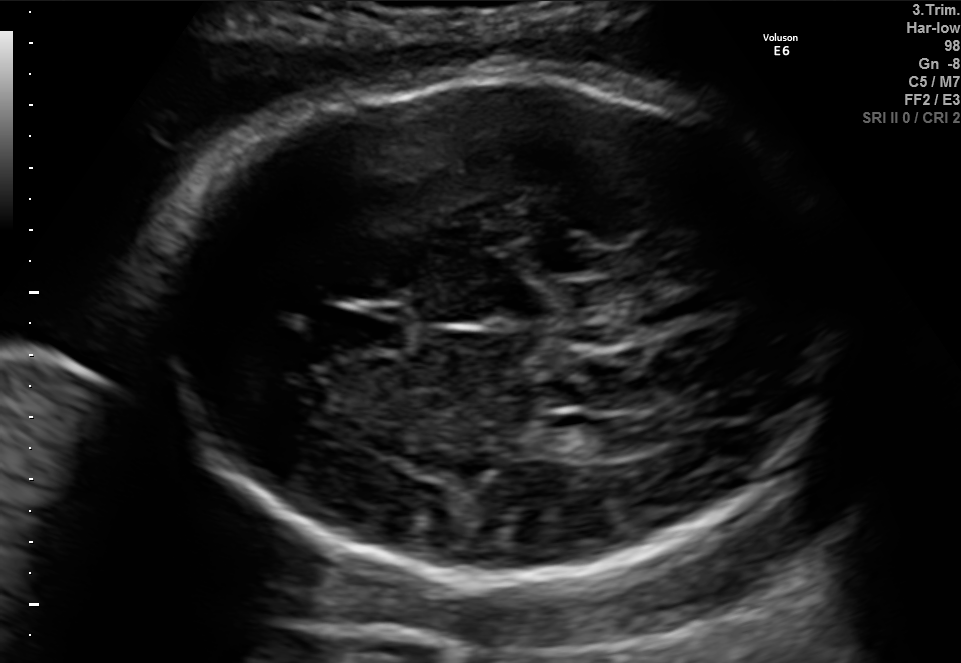
Fetal brain, trans-ventricular plane. Give [x1,y1,x2,y2] bounding boxes for each visible structure among: fetal head, CSP, LV.

Head: [140,62,855,589]
CSP: [322,302,416,357]
Lateral ventricle: [588,407,677,460]